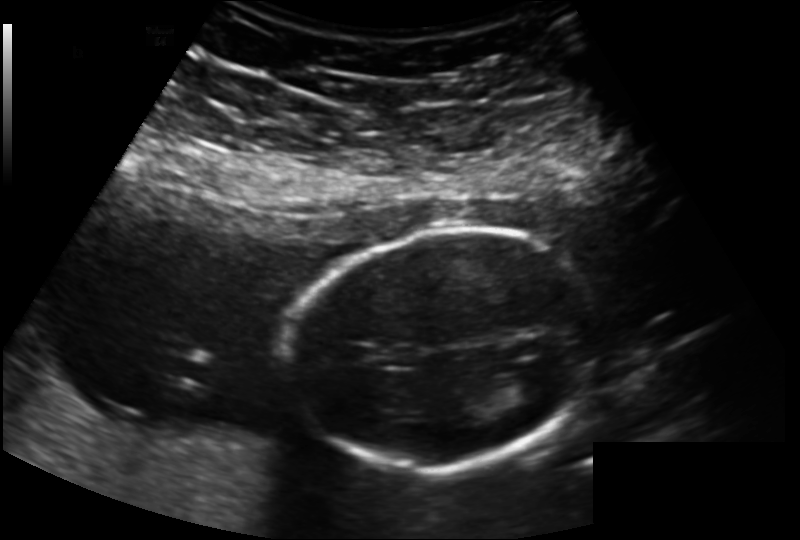
Estimate the fetal head circumference from this 2D ultrasound.

Head circumference: 145.7 mm (image width 130.7 mm).